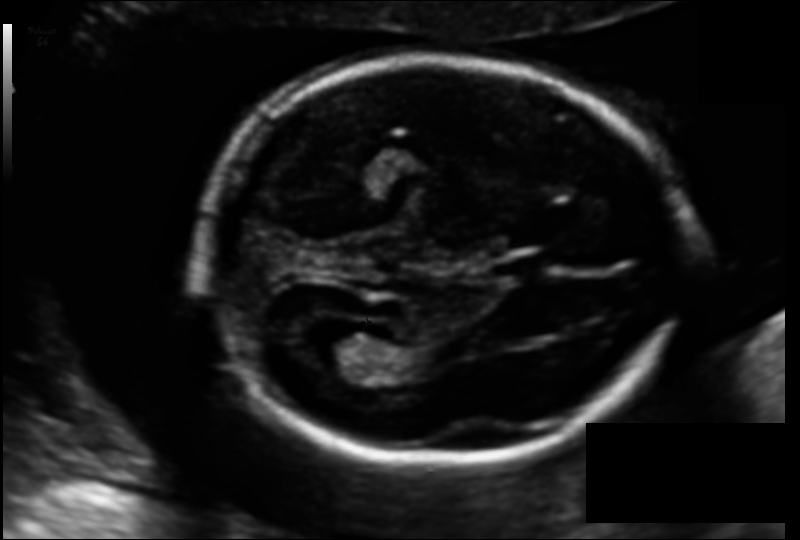
In this fetal head ultrasound, give the bounding box of the cavum septum pellucidum. Image width: 97.9 mm.

[492,251,548,286]